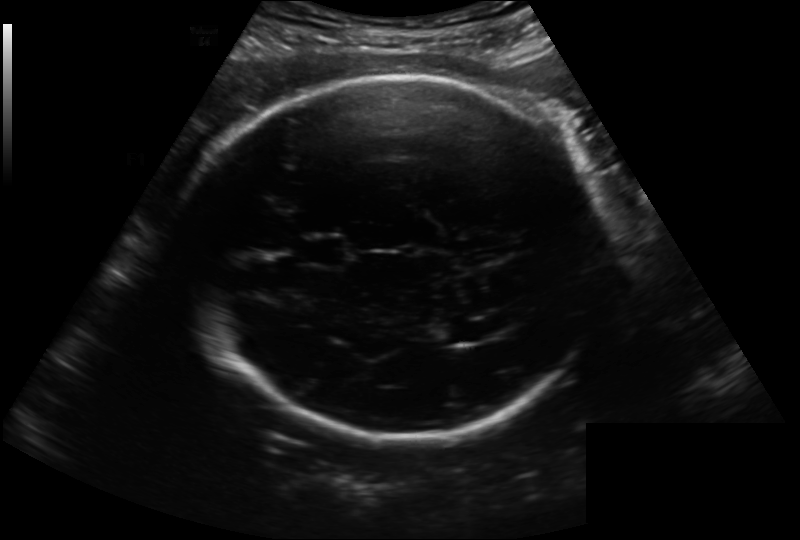
Estimate the fetal head circumference from this 2D ultrasound.

Head circumference: 281.6 mm (image width 177.3 mm).